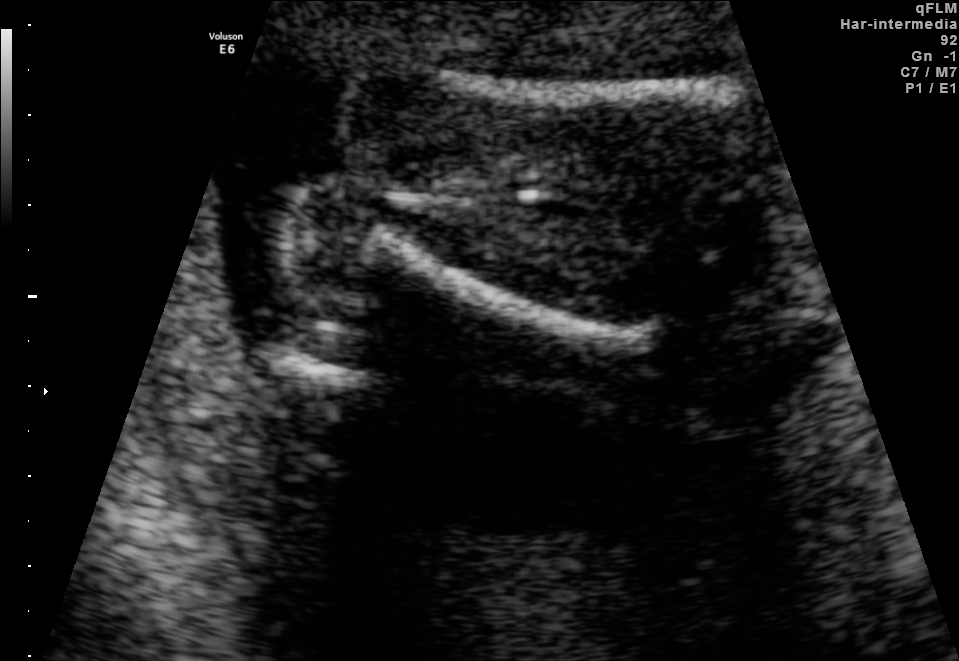
This is a 2D ultrasound frame. Does it show fetal abdomen, fetal brain, fetal femur, fetal thorax, maternal cervix, or other? If it's fetal brain and one of the three standard brain planes (trans-thalamic, trans-cerebellum, trans-ventricular), name which.

Fetal femur